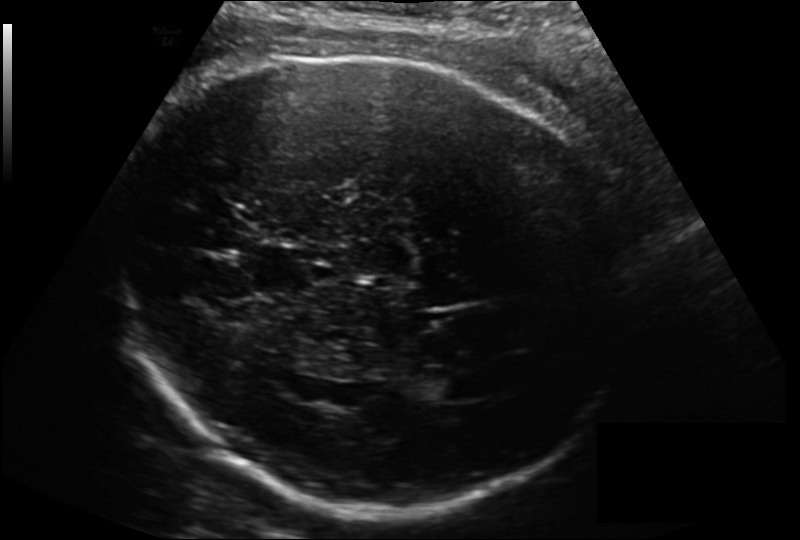
Fetal head ultrasound. Image width: 159.6 mm. Where is the fetal head?

Head bounding box: [113,55,635,507]